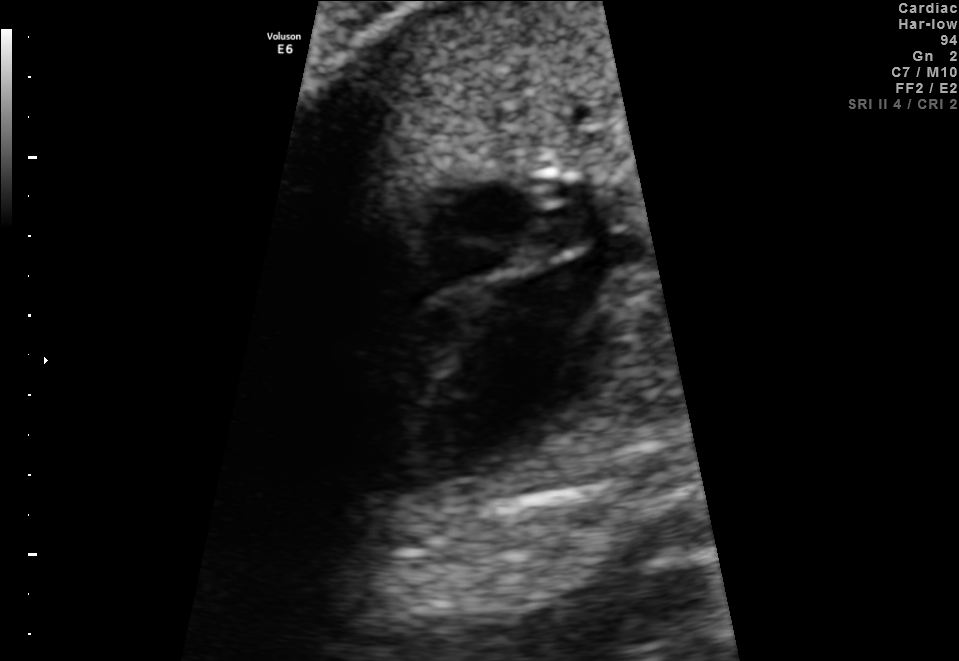
Classify this ultrasound image as one of these — fetal abdomen, fetal brain, fetal femur, fetal thorax, maternal cervix, or other. If it's fetal brain and one of the three standard brain planes (trans-thalamic, trans-cerebellum, trans-ventricular), name which.

Fetal thorax